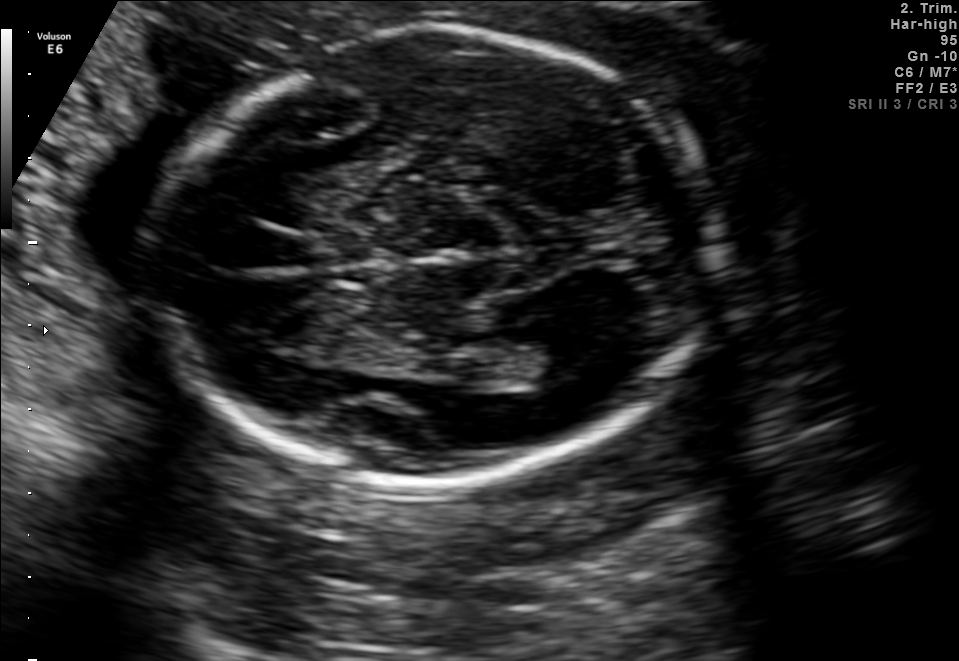
Fetal brain, trans-ventricular plane. Where is the fetal head?

Head bounding box: [148,28,727,489]